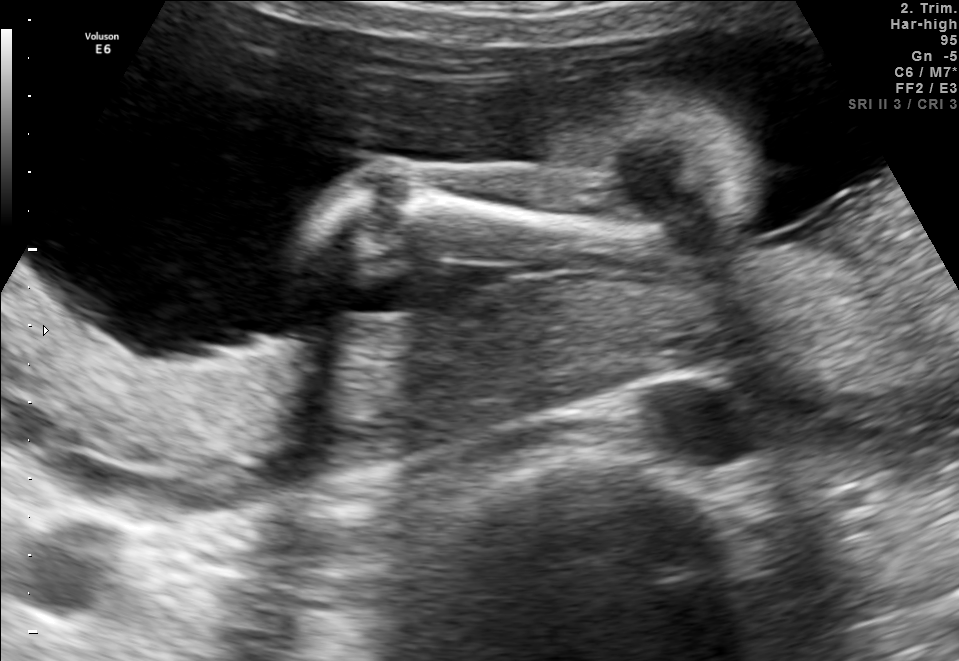
Classify this ultrasound image as one of these — fetal abdomen, fetal brain, fetal femur, fetal thorax, maternal cervix, or other. If it's fetal brain and one of the three standard brain planes (trans-thalamic, trans-cerebellum, trans-ventricular), name which.

Fetal femur